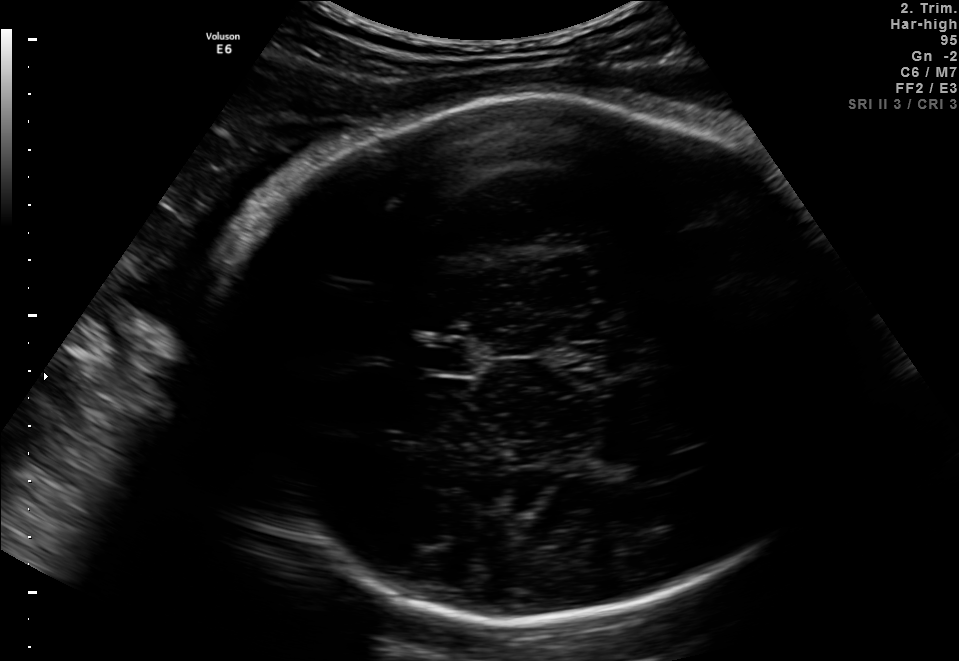
Identify the standard plane in this ultrasound image: fetal abdomen, fetal brain, fetal femur, fetal thorax, maternal cervix, or other. If it's fetal brain and one of the three standard brain planes (trans-thalamic, trans-cerebellum, trans-ventricular), name which.

Fetal brain (trans-thalamic plane)